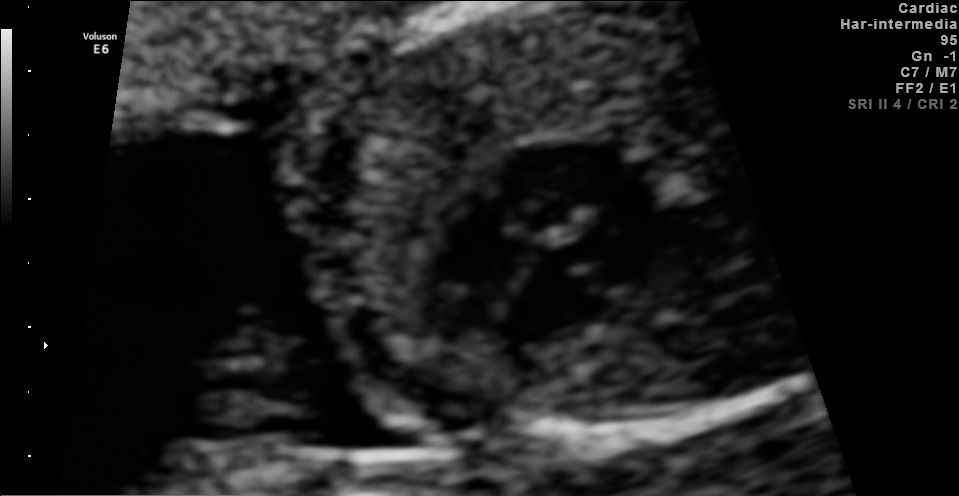
Identify the standard plane in this ultrasound image: fetal abdomen, fetal brain, fetal femur, fetal thorax, maternal cervix, or other. If it's fetal brain and one of the three standard brain planes (trans-thalamic, trans-cerebellum, trans-ventricular), name which.

Fetal thorax